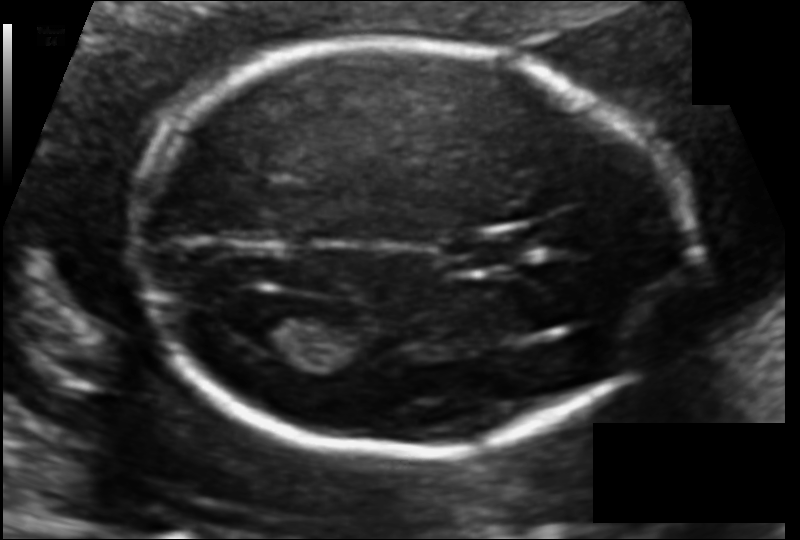
Fetal head ultrasound. Image width: 84.8 mm. Locate the fetal head.

Head: [128,44,686,453]